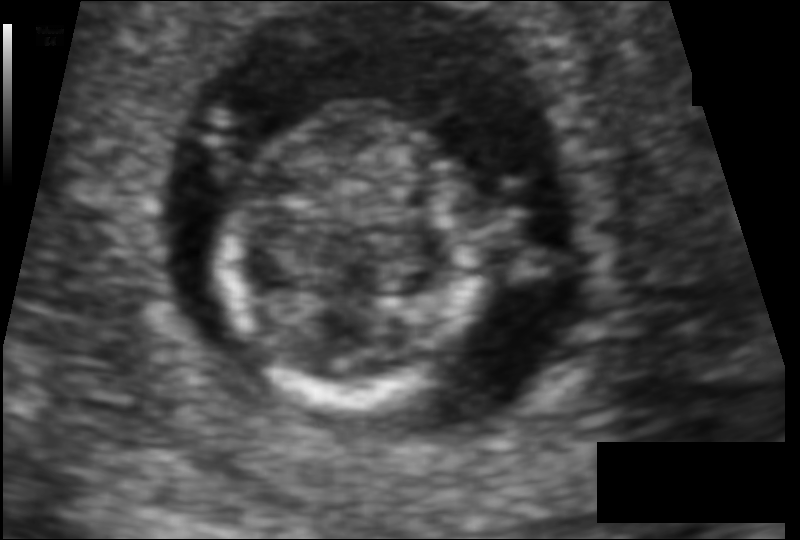
Fetal head ultrasound. Image width: 63.9 mm. Give [x1,y1,x2,y2] bounding boxes for each visible structure among: fetal head, CSP, LV.

Head: [220,98,490,419]